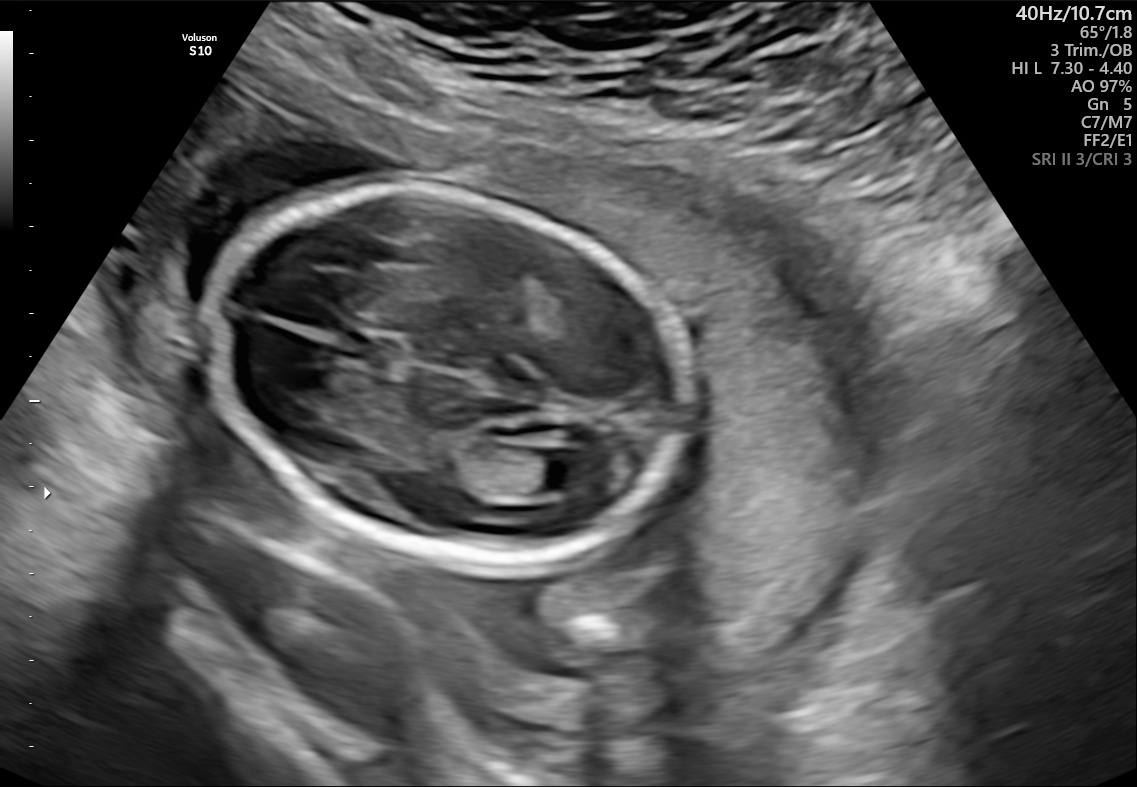
In this fetal brain, trans-ventricular plane, give the bounding box of the lateral ventricle.

[519,448,592,492]